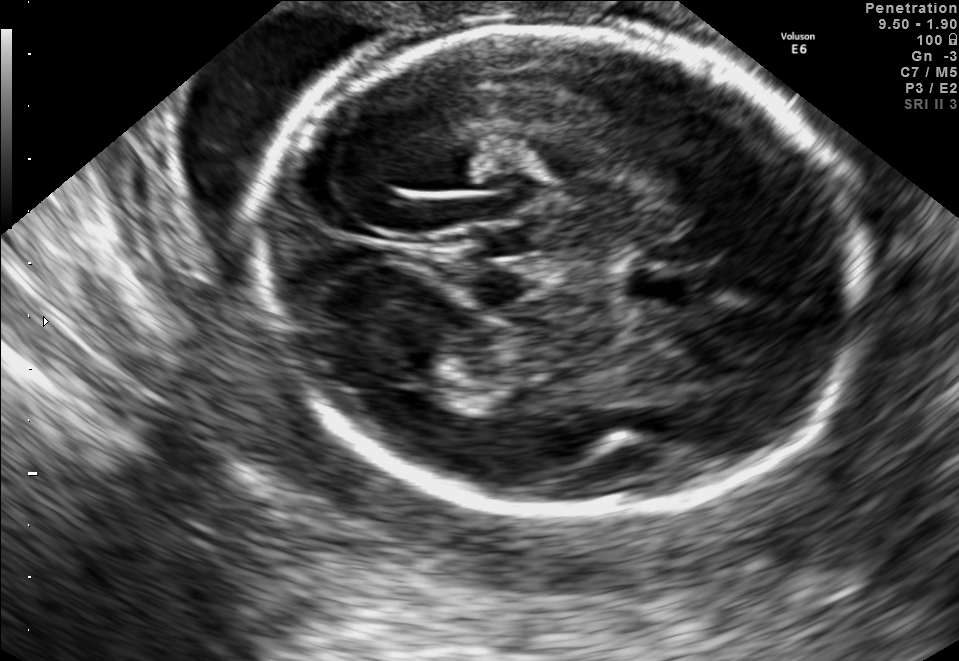
In this fetal brain, trans-thalamic plane, give the bounding box of the cavum septum pellucidum.

[627,267,691,306]